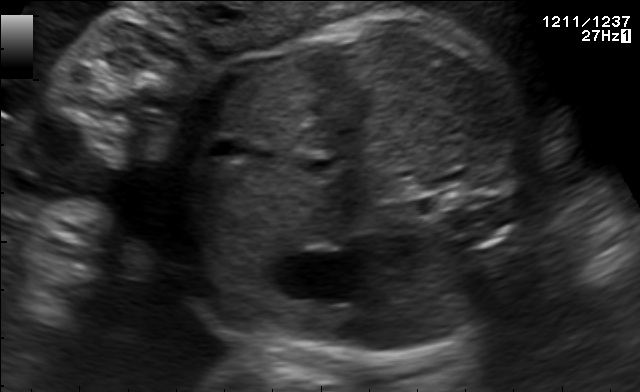
Classify this ultrasound image as one of these — fetal abdomen, fetal brain, fetal femur, fetal thorax, maternal cervix, or other. If it's fetal brain and one of the three standard brain planes (trans-thalamic, trans-cerebellum, trans-ventricular), name which.

Fetal abdomen